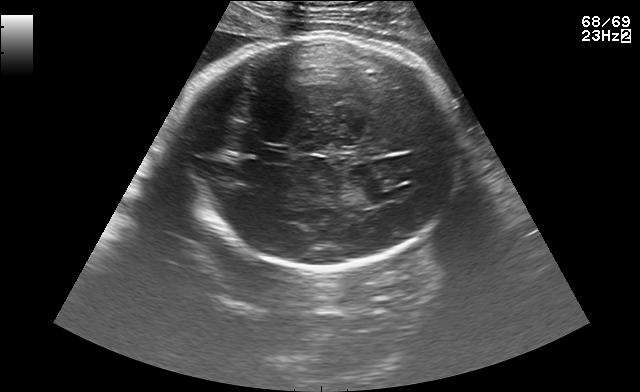
In this fetal brain, trans-thalamic plane, give bounding boxes for the head outline, cavum septum pellucidum (CSP), and lateral ventricle (LV), where visible.

Head: [172,38,467,266]
CSP: [262,150,290,164]
Lateral ventricle: [381,181,414,203]